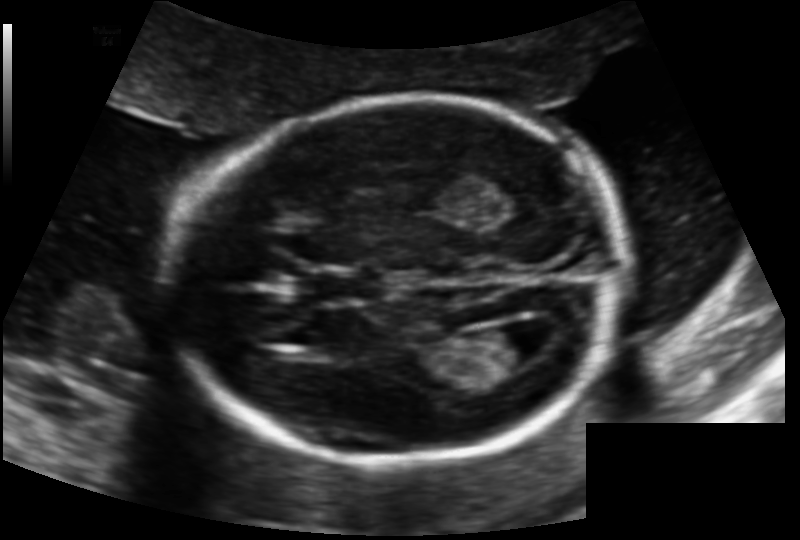
Measure the fetal head circumference shown in this ultrasound image. Image width: 104.9 mm.

Head circumference: 174.9 mm.